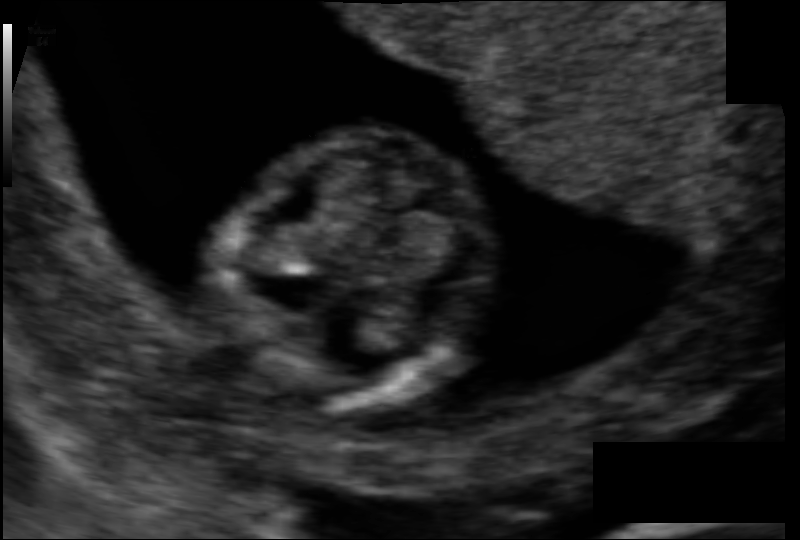
In this fetal head ultrasound, give bounding boxes for the head outline, cavum septum pellucidum (CSP), and lateral ventricle (LV), where visible. Image width: 61.7 mm.

Head: [221,130,494,408]